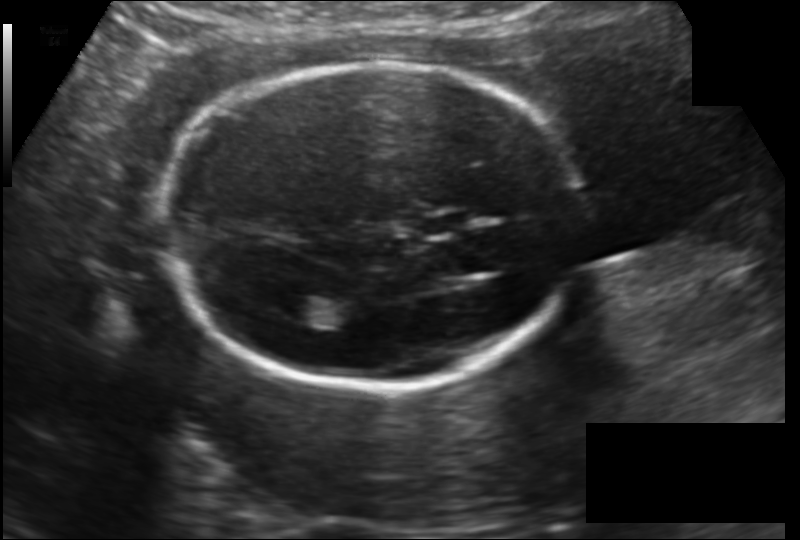
Fetal head ultrasound. Image width: 118.1 mm. Locate the fetal head.

Head: [164,62,584,390]